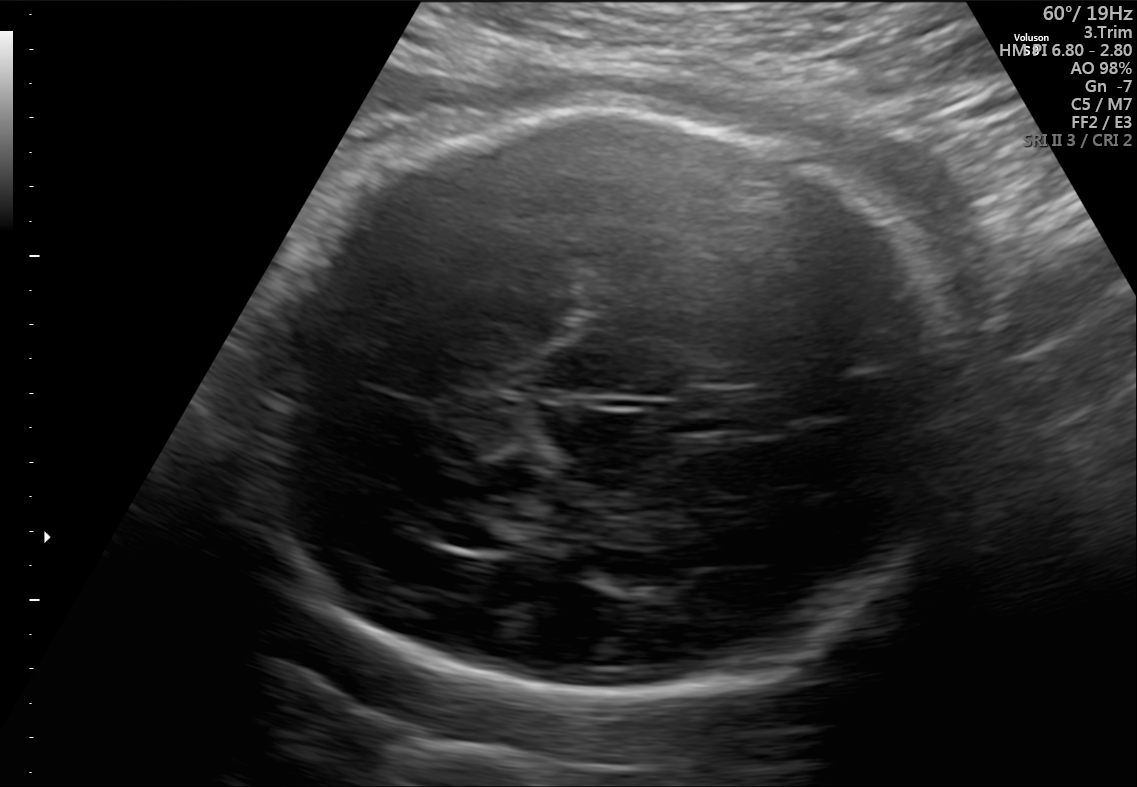
Fetal brain, trans-thalamic plane. Where is the fetal head?

Head bounding box: [242,110,969,699]